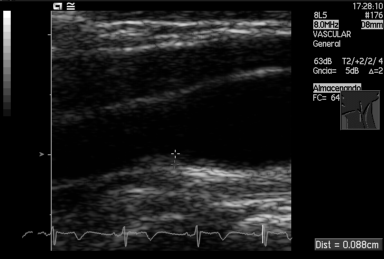
This is a 2D ultrasound frame. Does it show fetal abdomen, fetal brain, fetal femur, fetal thorax, maternal cervix, or other? If it's fetal brain and one of the three standard brain planes (trans-thalamic, trans-cerebellum, trans-ventricular), name which.

Other